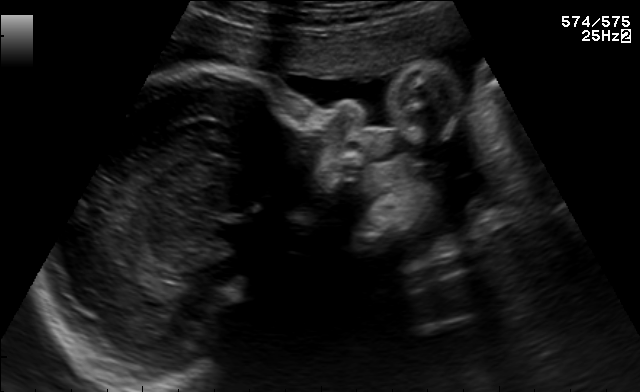
Which standard ultrasound plane is shown: fetal abdomen, fetal brain, fetal femur, fetal thorax, maternal cervix, or other? If it's fetal brain and one of the three standard brain planes (trans-thalamic, trans-cerebellum, trans-ventricular), name which.

Other